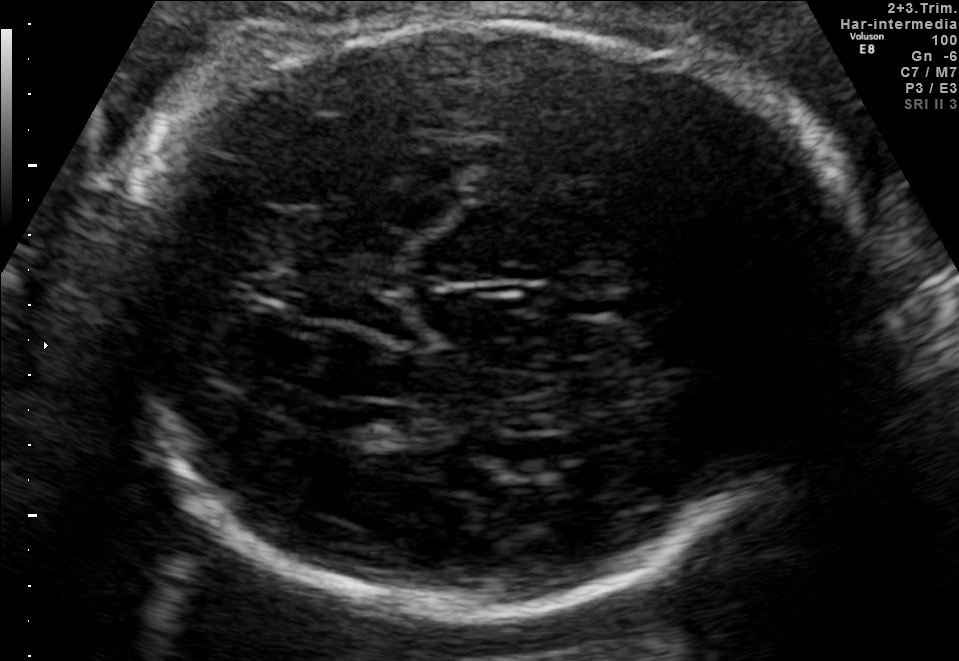
Which standard ultrasound plane is shown: fetal abdomen, fetal brain, fetal femur, fetal thorax, maternal cervix, or other? If it's fetal brain and one of the three standard brain planes (trans-thalamic, trans-cerebellum, trans-ventricular), name which.

Fetal brain (trans-thalamic plane)